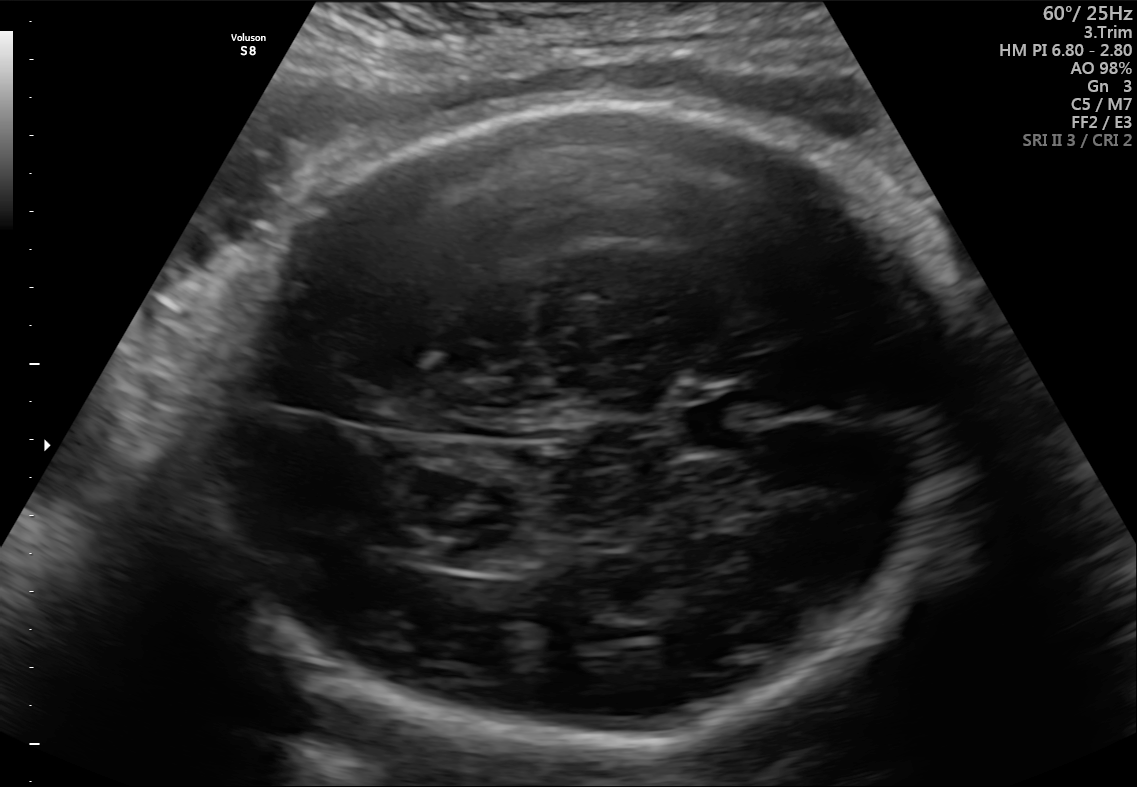
Fetal brain, trans-thalamic plane. Locate the cavum septum pellucidum.

CSP: [678,394,761,455]